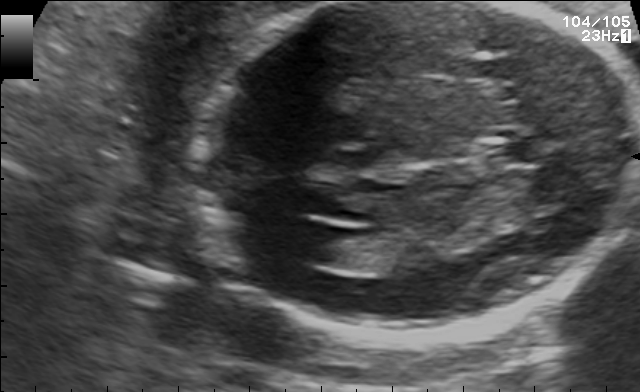
Which standard ultrasound plane is shown: fetal abdomen, fetal brain, fetal femur, fetal thorax, maternal cervix, or other? If it's fetal brain and one of the three standard brain planes (trans-thalamic, trans-cerebellum, trans-ventricular), name which.

Fetal brain (trans-ventricular plane)